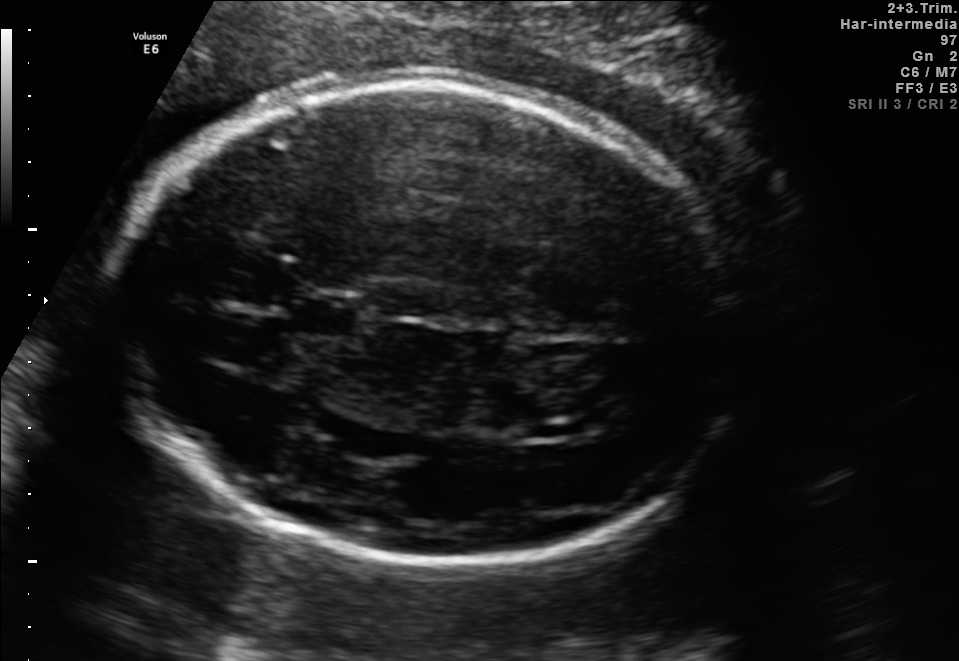
Classify this ultrasound image as one of these — fetal abdomen, fetal brain, fetal femur, fetal thorax, maternal cervix, or other. If it's fetal brain and one of the three standard brain planes (trans-thalamic, trans-cerebellum, trans-ventricular), name which.

Fetal brain (trans-ventricular plane)